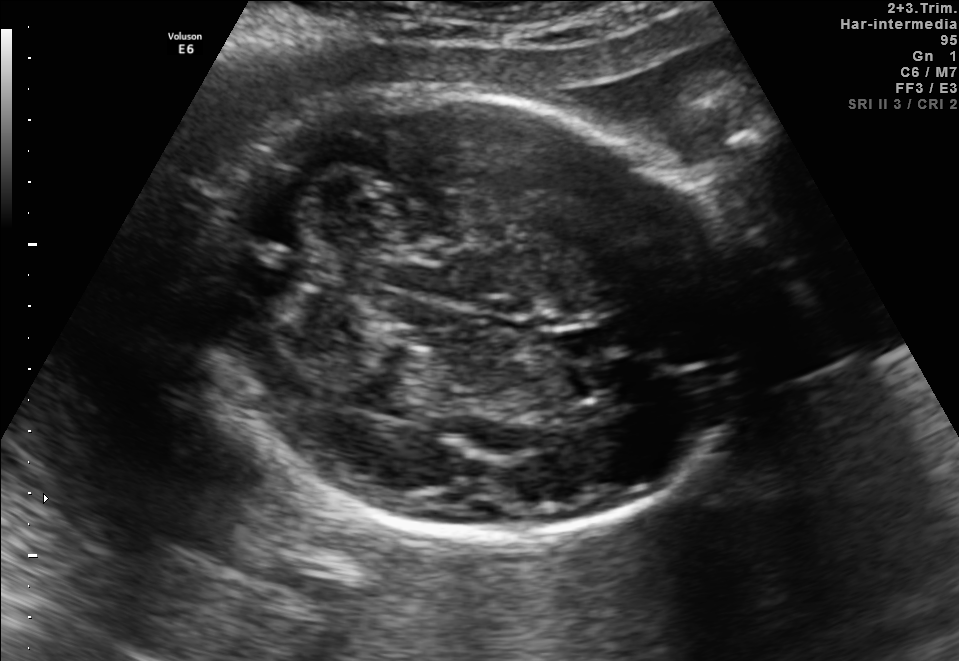
In this fetal brain, trans-cerebellum plane, give bounding boxes for the head outline, cavum septum pellucidum (CSP), and lateral ventricle (LV), where visible.

Head: [189,90,750,539]